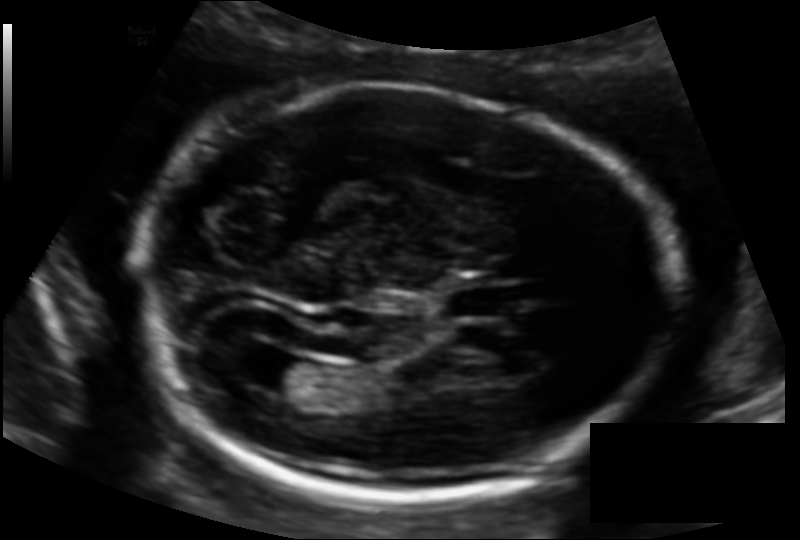
What is the fetal head circumference? Image width is 103.6 mm.

197.7 mm